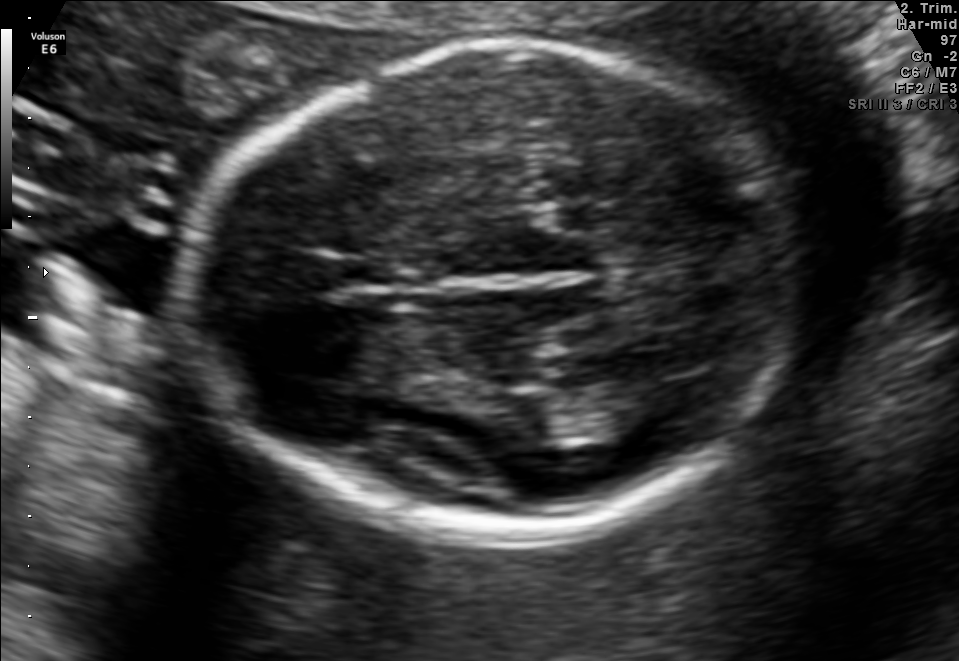
In this fetal brain, trans-thalamic plane, give the bounding box of the lateral ventricle.

[598,372,708,441]